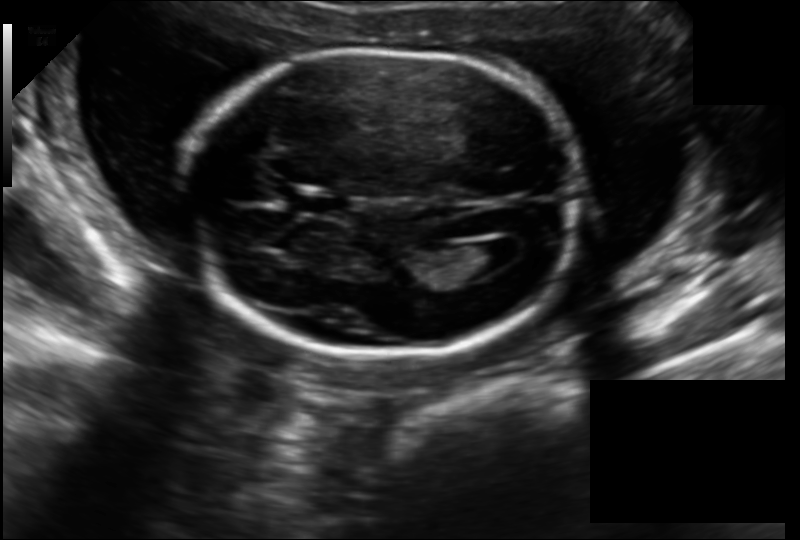
Fetal head ultrasound. Image width: 125.8 mm. Where is the cavum septum pellucidum?

CSP bounding box: [290,191,351,218]